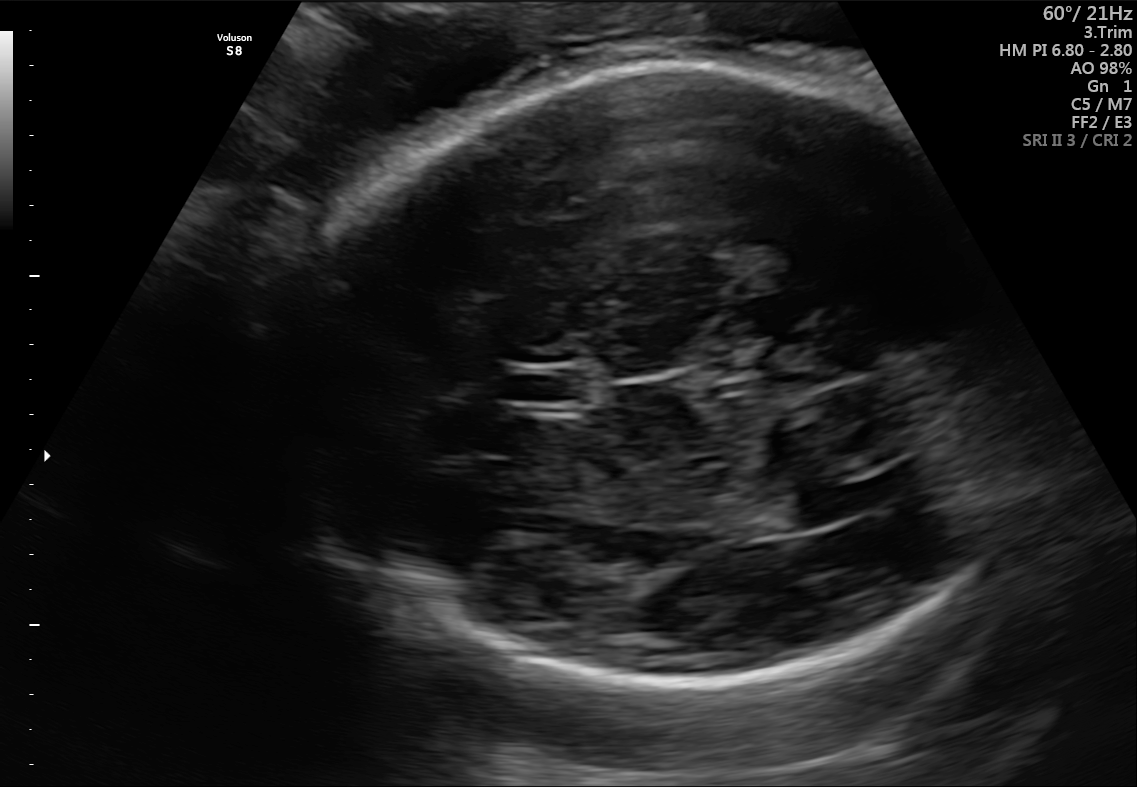
In this fetal brain, trans-thalamic plane, give the bounding box of the cavum septum pellucidum.

[507,369,589,402]